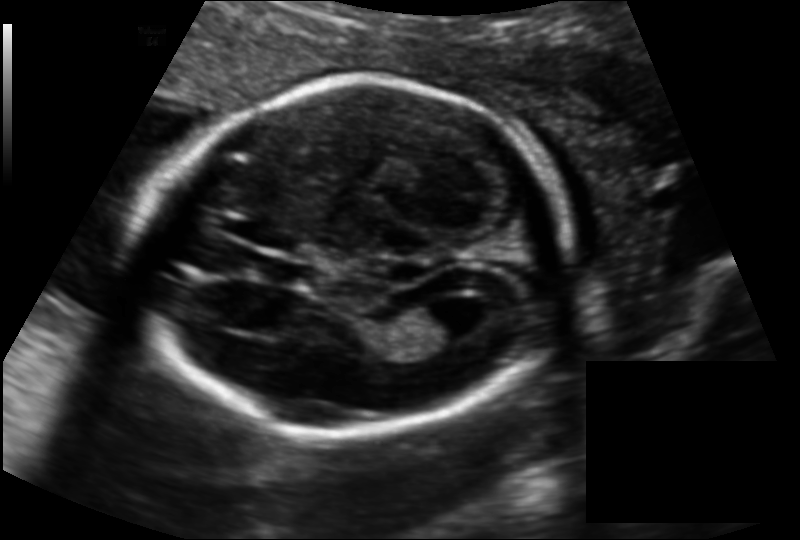
Fetal head ultrasound. Image width: 107.9 mm. Give [x1,y1,x2,y2] bounding boxes for each visible structure among: fetal head, CSP, LV.

Head: [138,80,569,434]
CSP: [257,252,312,290]
Lateral ventricle: [406,280,490,355]